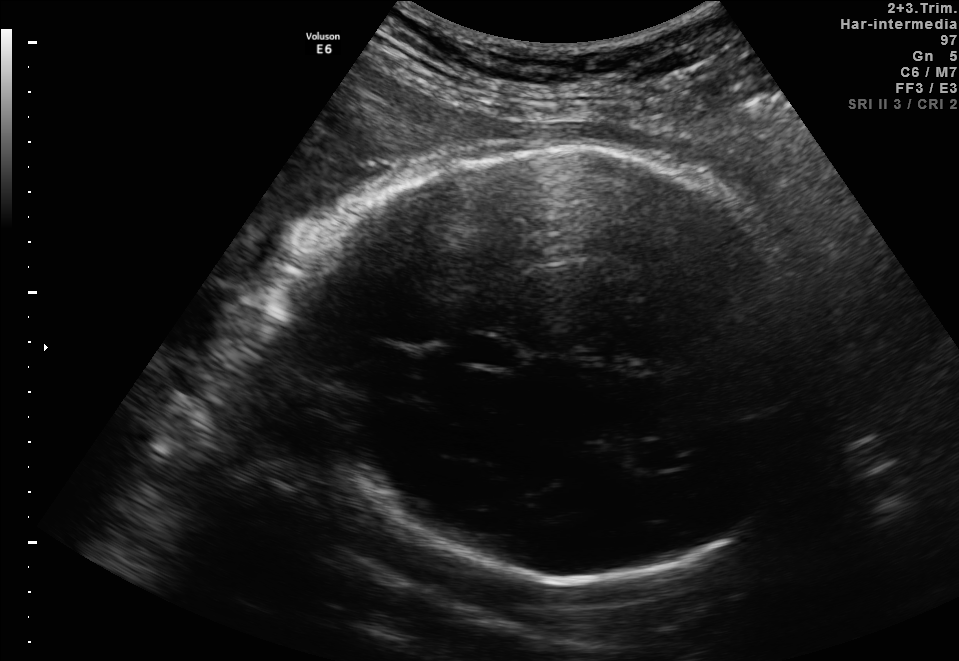
Fetal brain, trans-thalamic plane. Give [x1,y1,x2,y2] bounding boxes for each visible structure among: fetal head, CSP, LV.

Head: [276,144,841,581]
CSP: [461,334,511,369]
Lateral ventricle: [633,438,685,473]